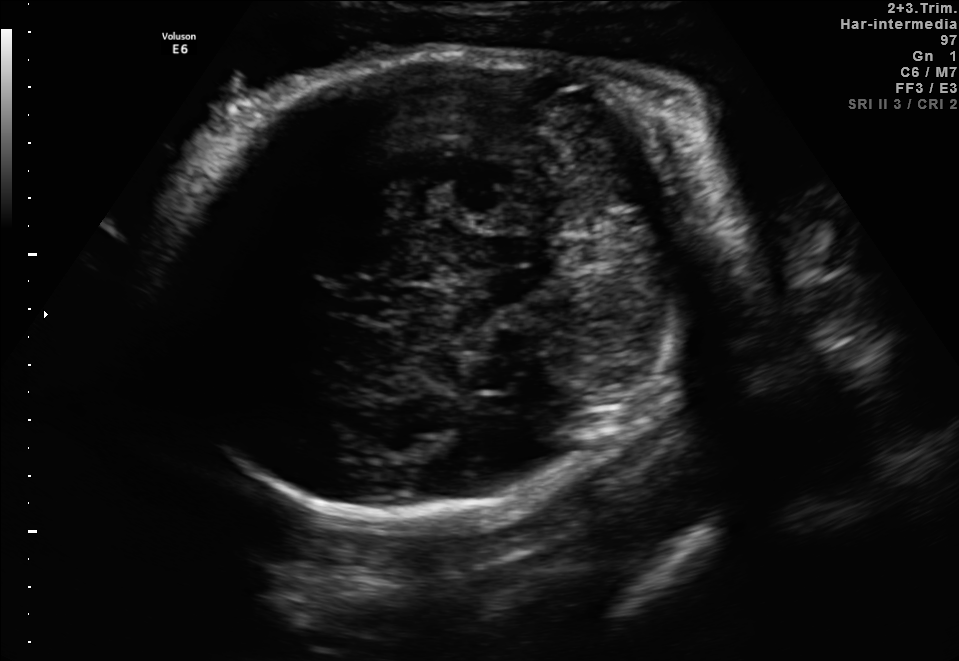
Fetal brain, trans-thalamic plane. Locate the fetal head and, if visible, the cavum septum pellucidum (CSP) and lateral ventricle (LV). Give bounding boxes as [x1,y1,x2,y2].

Head: [161,53,686,528]